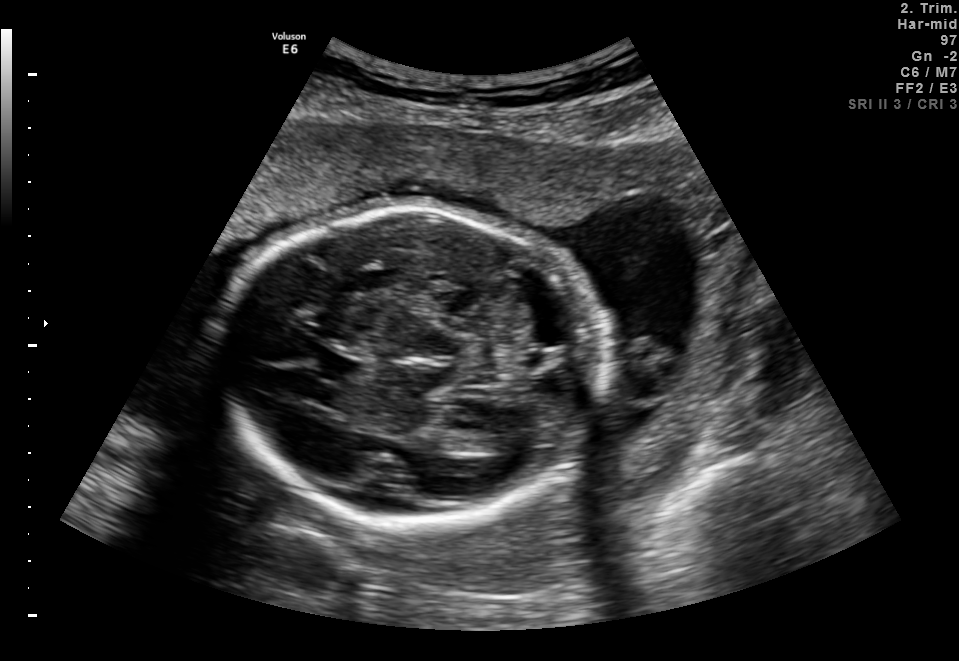
Fetal brain, trans-thalamic plane. Where is the lateral ventricle?

Lateral ventricle bounding box: [474,423,527,455]